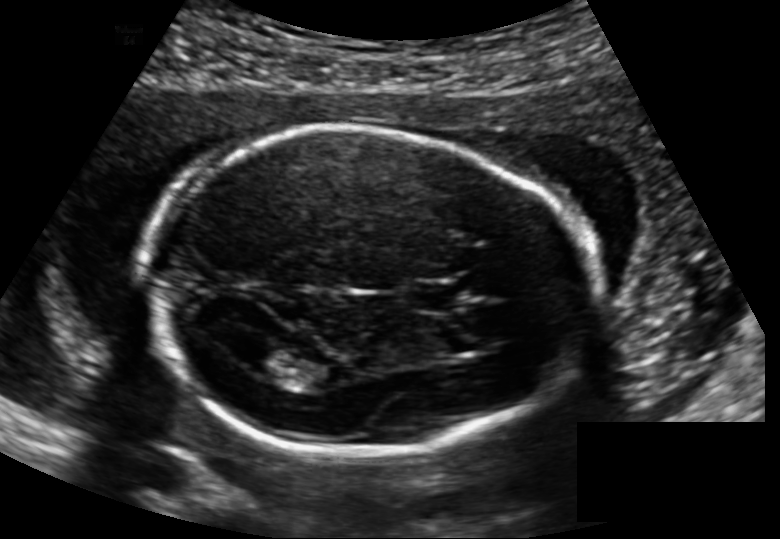
In this fetal head ultrasound, give the bounding box of the cavum septum pellucidum. Image width: 115.4 mm.

[411,280,460,313]